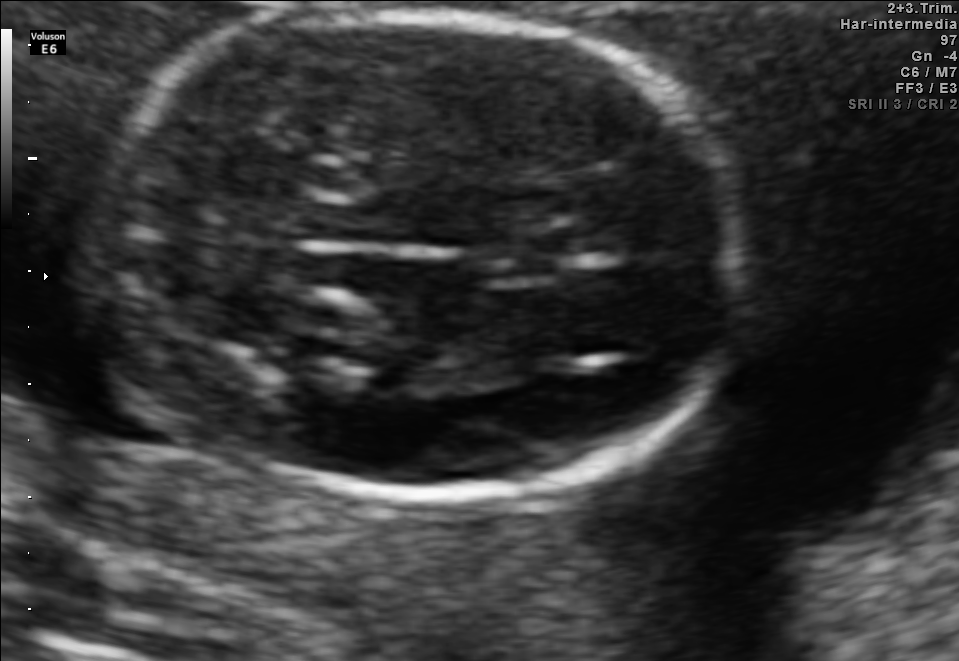
Fetal brain, trans-thalamic plane. Where is the lateral ventricle?

Lateral ventricle bounding box: [246,293,382,365]